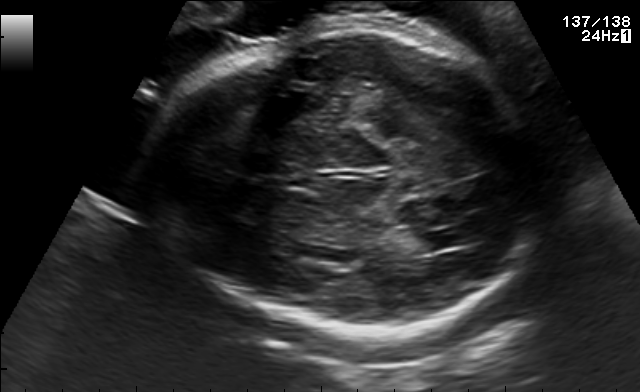
Fetal brain, trans-thalamic plane. Where is the lateral ventricle?

Lateral ventricle bounding box: [410,224,469,256]